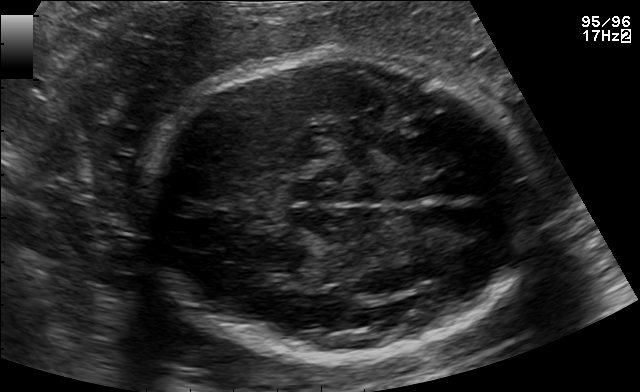
In this fetal brain, trans-thalamic plane, give bounding boxes for the head outline, cavum septum pellucidum (CSP), and lateral ventricle (LV), where visible.

Head: [146,55,529,358]